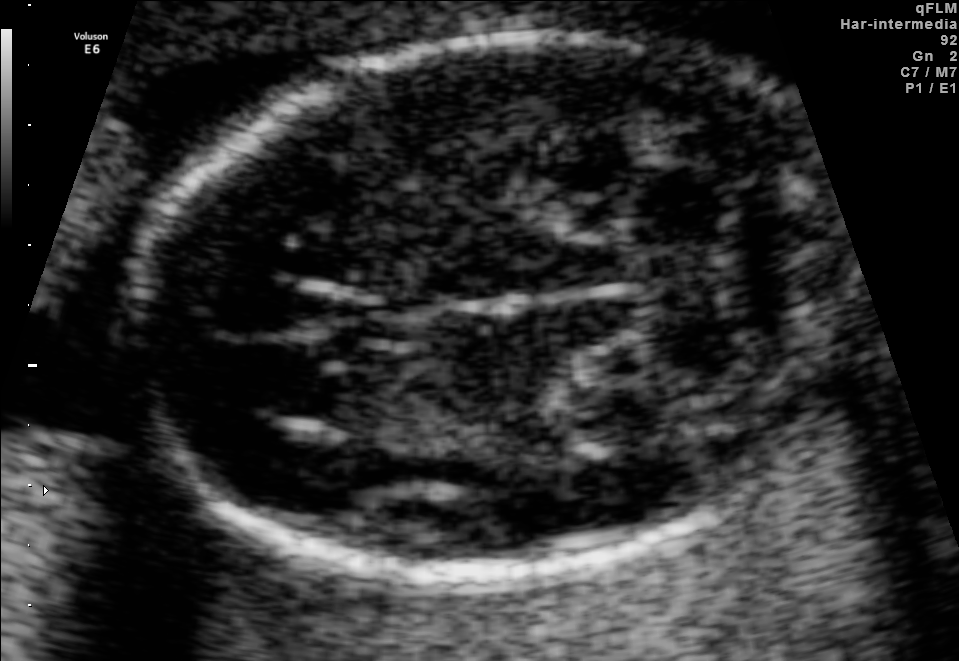
Fetal brain, trans-cerebellum plane. Give [x1,y1,x2,y2] bounding boxes for each visible structure among: fetal head, CSP, LV.

Head: [136,33,847,576]